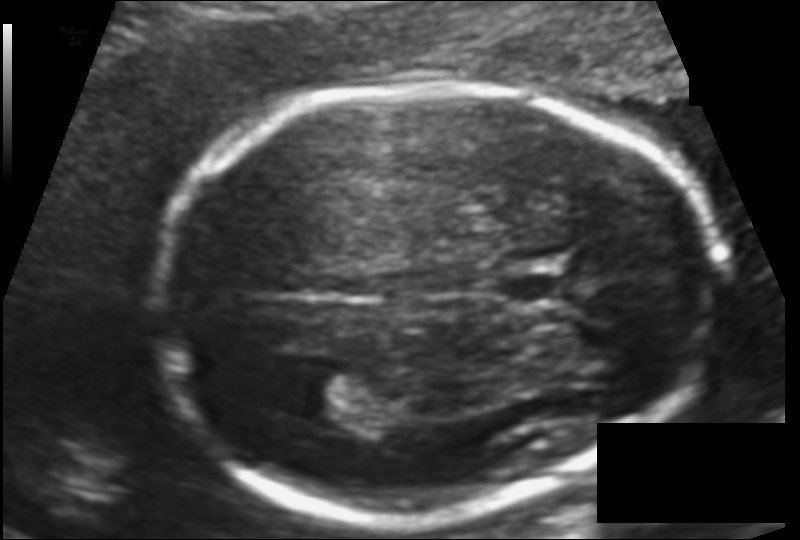
Estimate the fetal head circumference from this 2D ultrasound.

Head circumference: 177.4 mm (image width 87.8 mm).